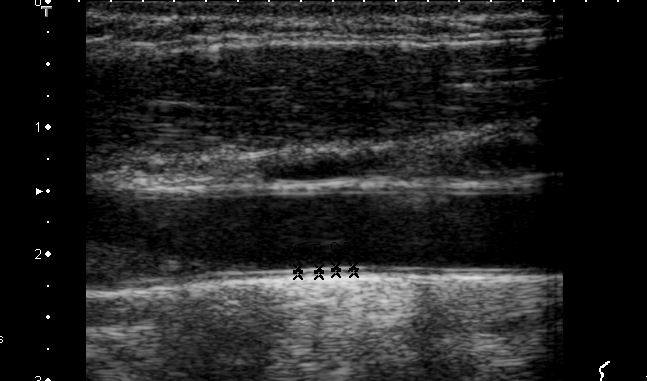
Identify the standard plane in this ultrasound image: fetal abdomen, fetal brain, fetal femur, fetal thorax, maternal cervix, or other. If it's fetal brain and one of the three standard brain planes (trans-thalamic, trans-cerebellum, trans-ventricular), name which.

Other